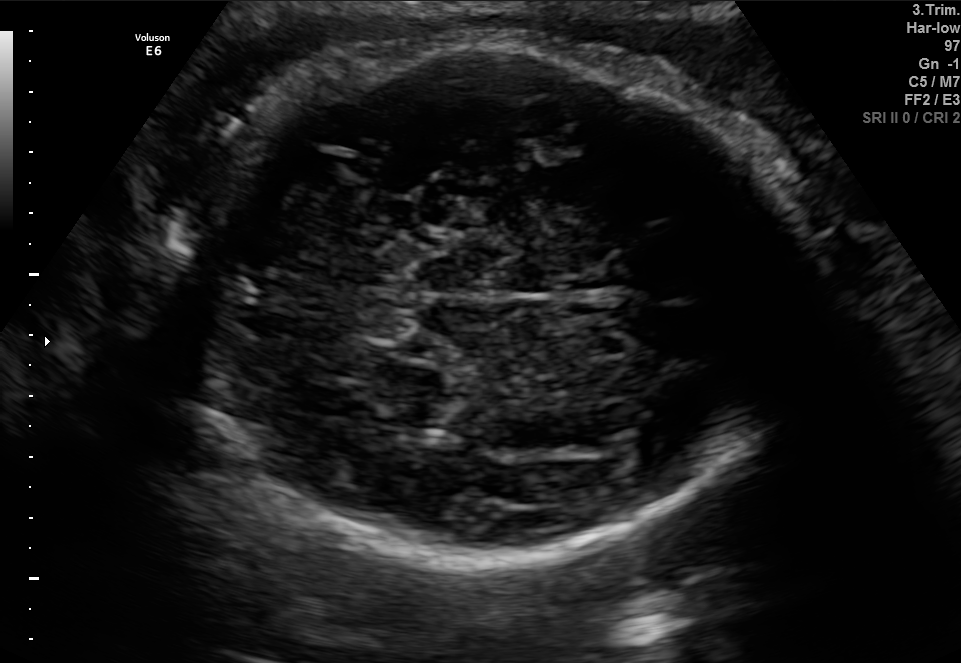
Classify this ultrasound image as one of these — fetal abdomen, fetal brain, fetal femur, fetal thorax, maternal cervix, or other. If it's fetal brain and one of the three standard brain planes (trans-thalamic, trans-cerebellum, trans-ventricular), name which.

Fetal brain (trans-cerebellum plane)